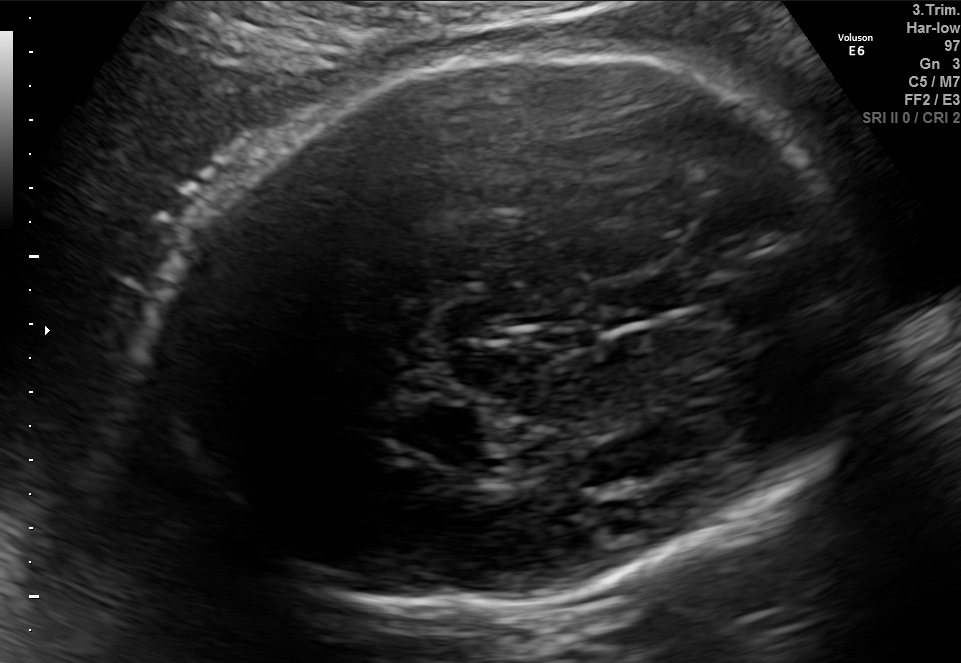
Fetal brain, trans-thalamic plane. Locate the cavum septum pellucidum.

CSP: [589,267,693,332]